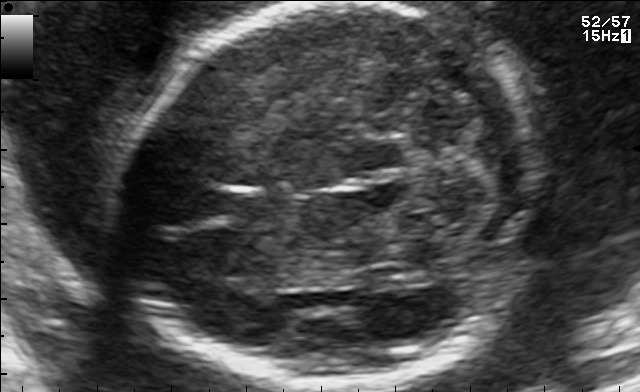
Fetal brain, trans-cerebellum plane. Locate the fetal head.

Head: [126,2,545,391]